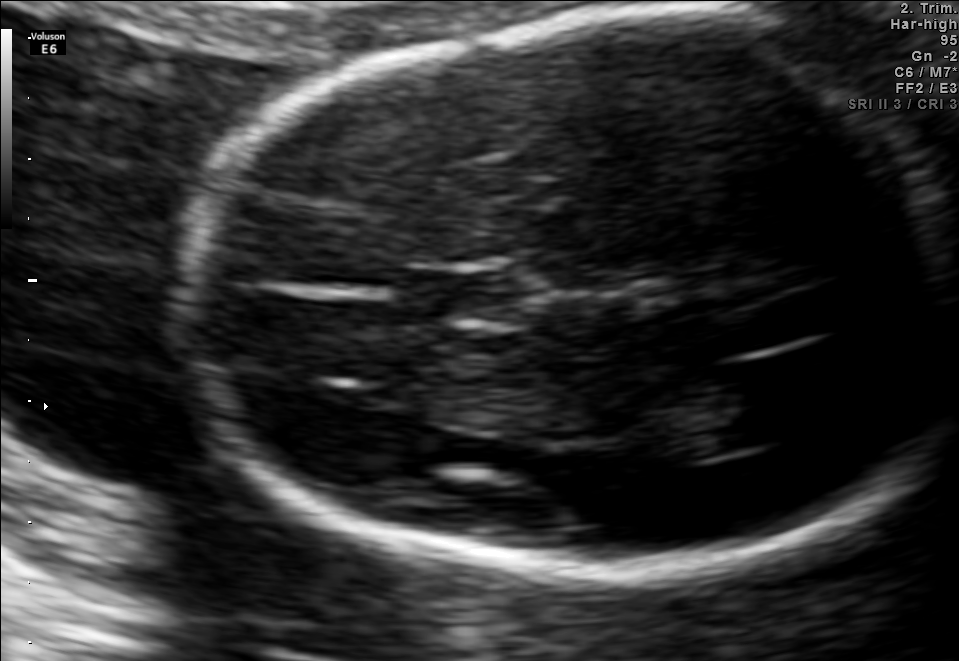
In this fetal brain, trans-thalamic plane, give the bounding box of the lateral ventricle.

[665,363,802,463]